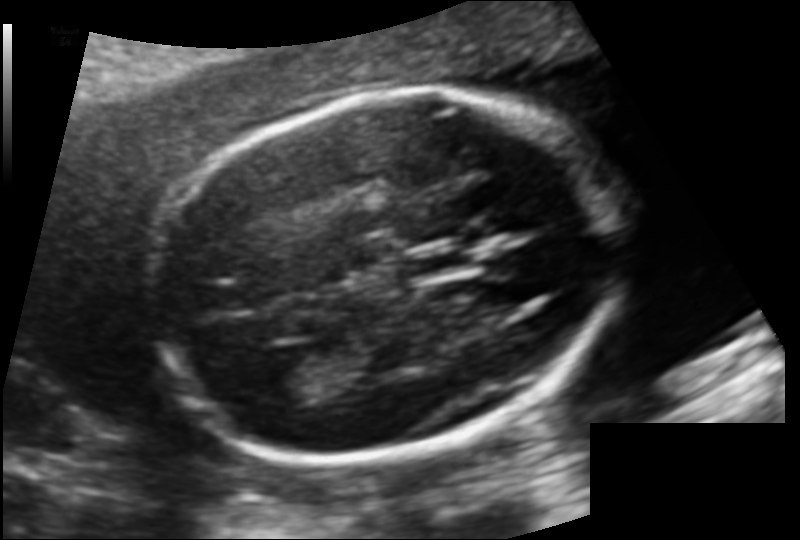
In this fetal head ultrasound, give the bounding box of the cavum septum pellucidum. Image width: 96.3 mm.

[405,243,469,282]